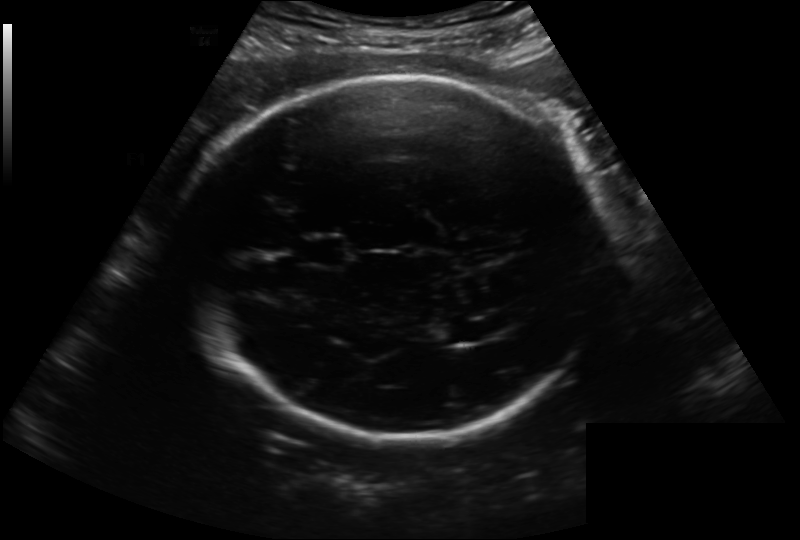
Fetal head ultrasound. Image width: 177.3 mm. Where is the cavum septum pellucidum?

CSP bounding box: [303,237,346,266]